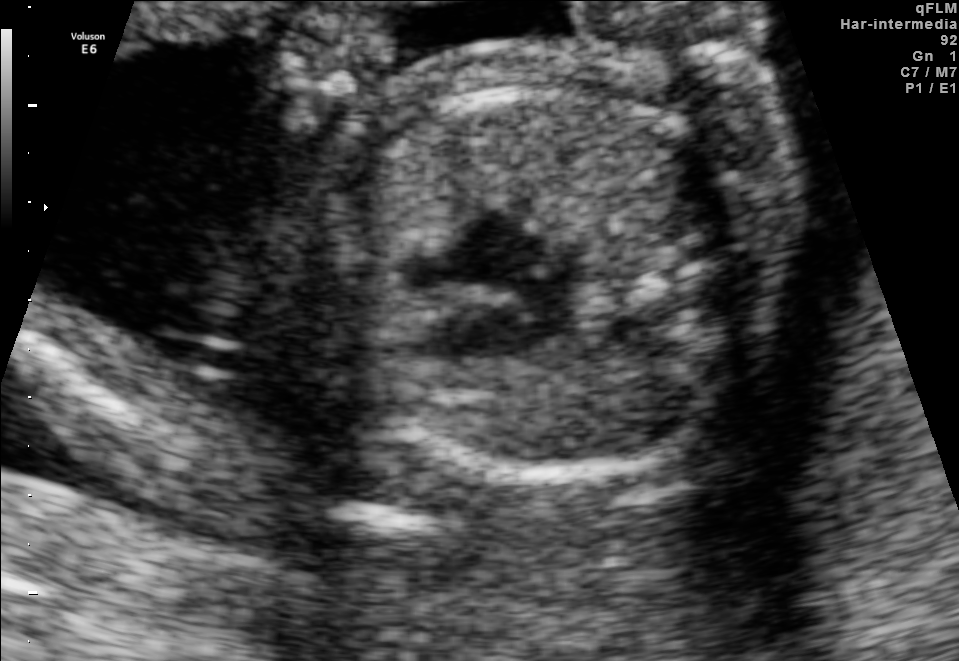
Which standard ultrasound plane is shown: fetal abdomen, fetal brain, fetal femur, fetal thorax, maternal cervix, or other? If it's fetal brain and one of the three standard brain planes (trans-thalamic, trans-cerebellum, trans-ventricular), name which.

Fetal thorax